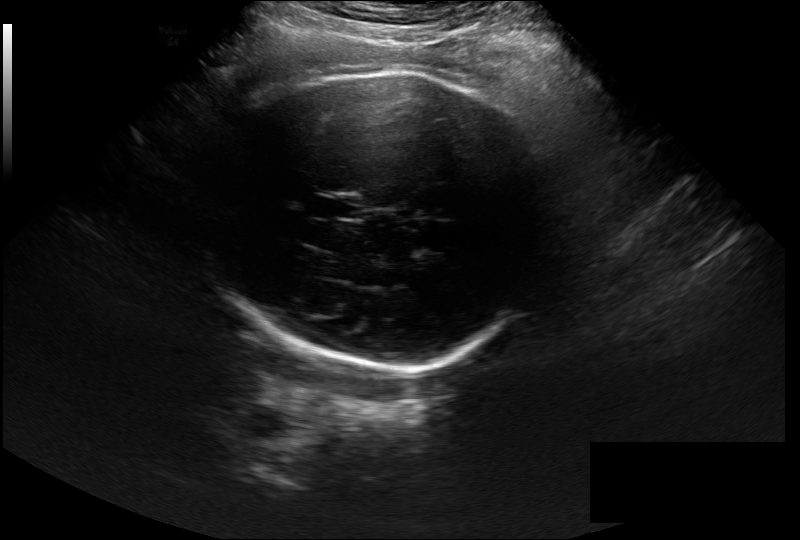
From this fetal ultrasound, estimate the head circumference (image width 237.6 mm).

Head circumference: 313.2 mm.